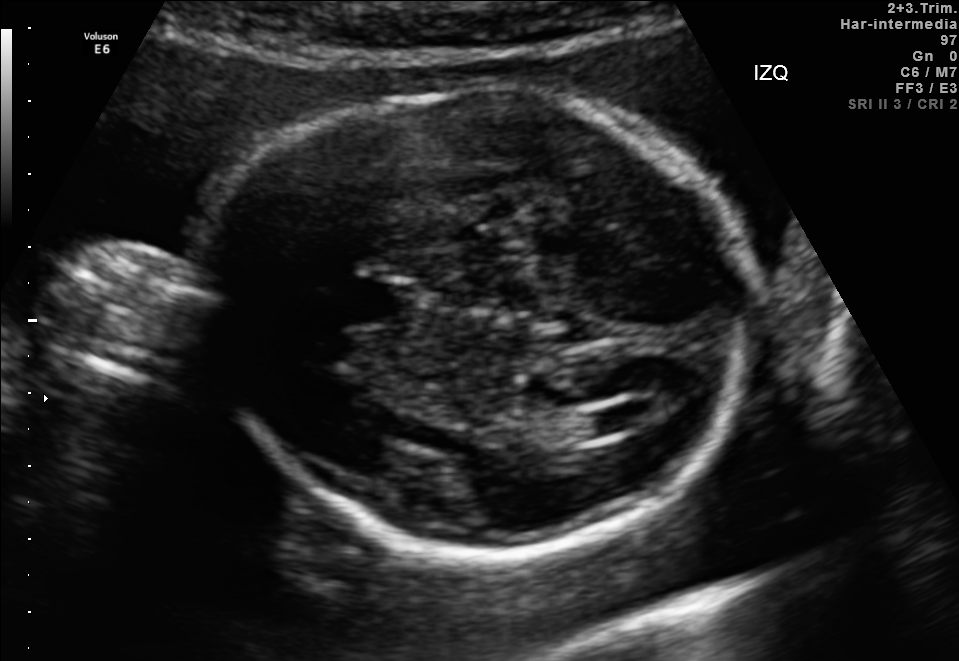
Fetal brain, trans-ventricular plane. Give [x1,y1,x2,y2] bounding boxes for each visible structure among: fetal head, CSP, LV.

Head: [186,78,775,565]
Lateral ventricle: [589,398,649,438]